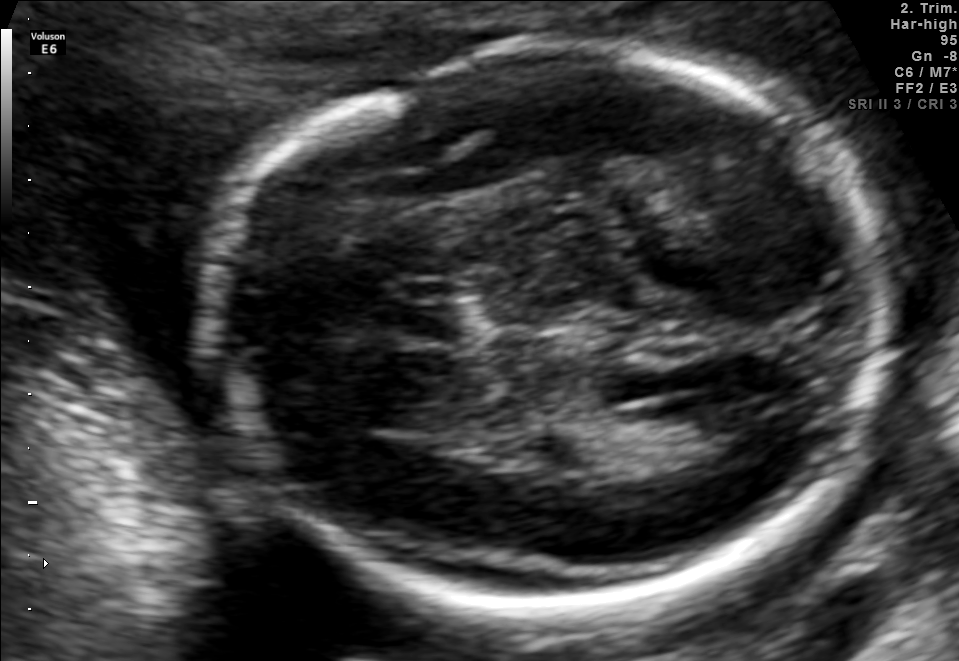
Fetal brain, trans-ventricular plane. Give [x1,y1,x2,y2] bounding boxes for each visible structure among: fetal head, CSP, LV.

Head: [194,37,909,610]
CSP: [376,289,486,346]
Lateral ventricle: [669,375,789,473]